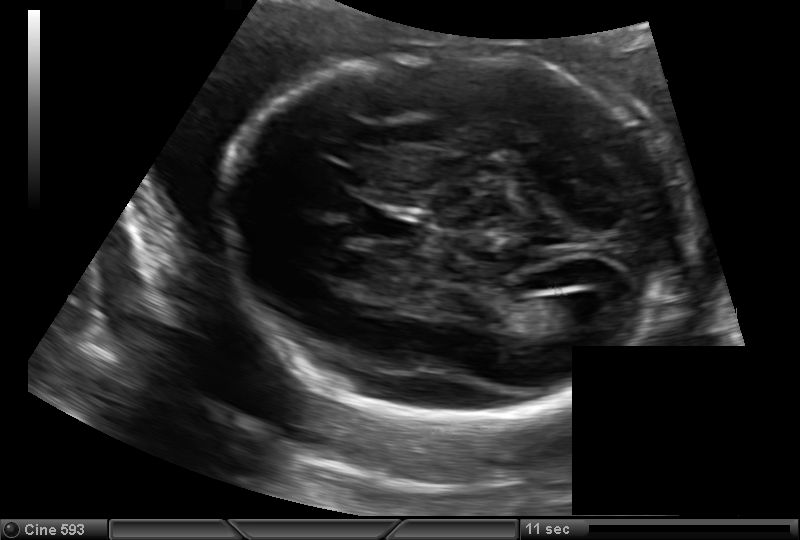
In this fetal head ultrasound, give the bounding box of the fetal head. Image width: 115.2 mm.

[221,52,684,417]